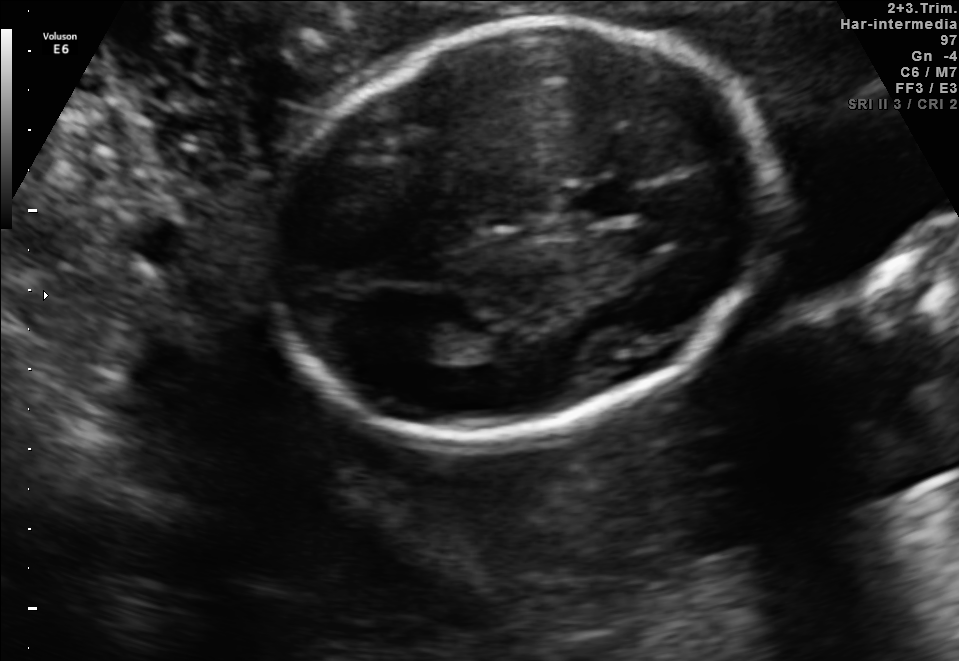
In this fetal brain, trans-thalamic plane, give the bounding box of the lateral ventricle.

[393,323,458,361]